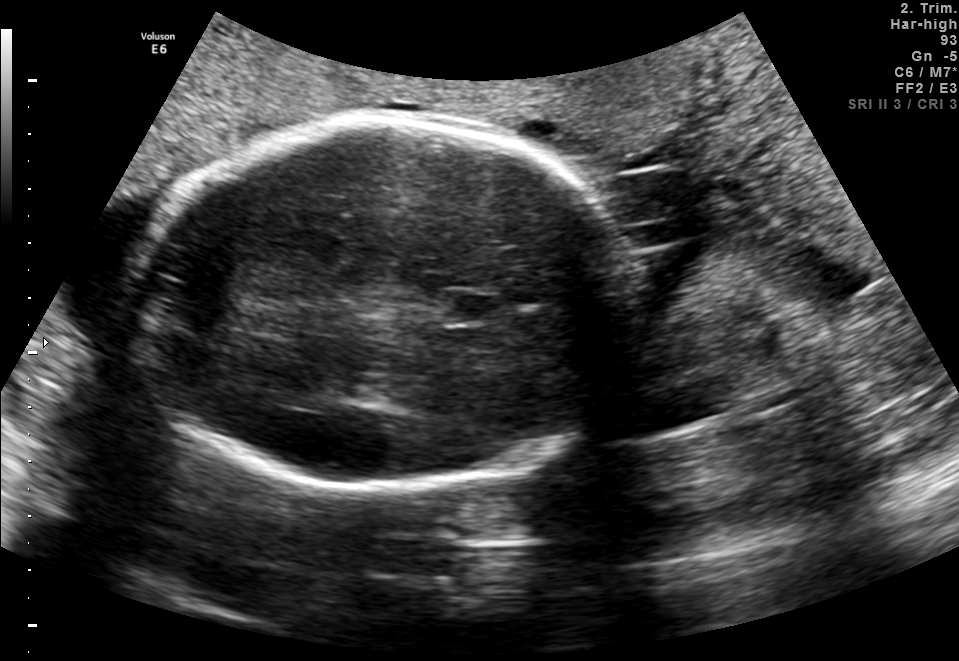
Fetal brain, trans-thalamic plane. Locate the fetal head.

Head: [129,119,628,484]